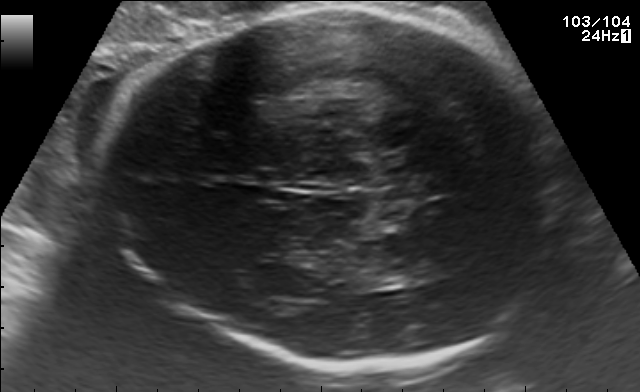
In this fetal brain, trans-thalamic plane, give bounding boxes for the head outline, cavum septum pellucidum (CSP), and lateral ventricle (LV), where visible.

Head: [98,6,558,367]